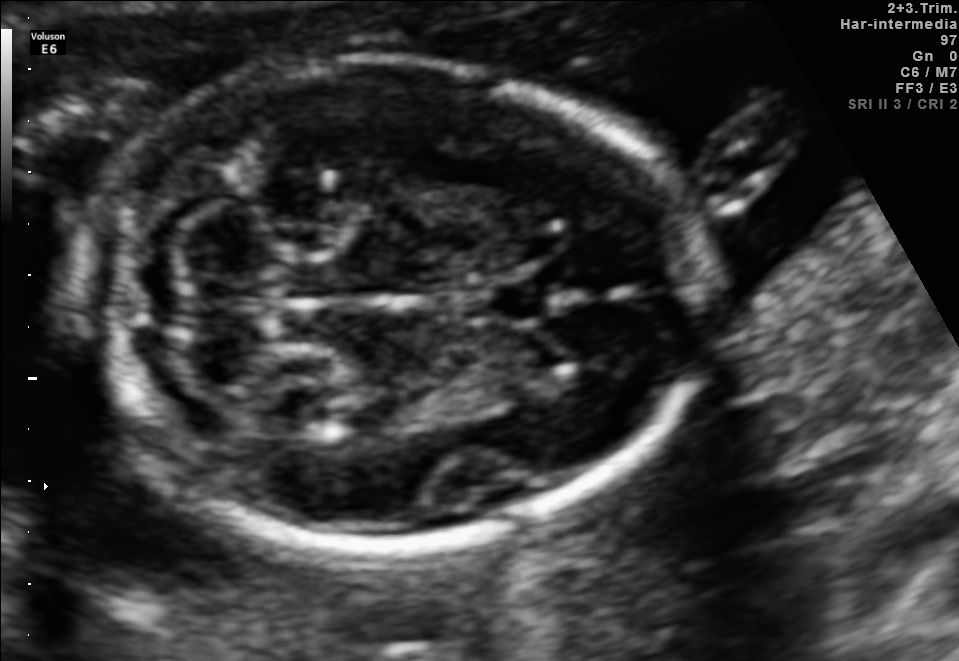
Fetal brain, trans-cerebellum plane. Locate the fetal head.

Head: [82,60,701,545]